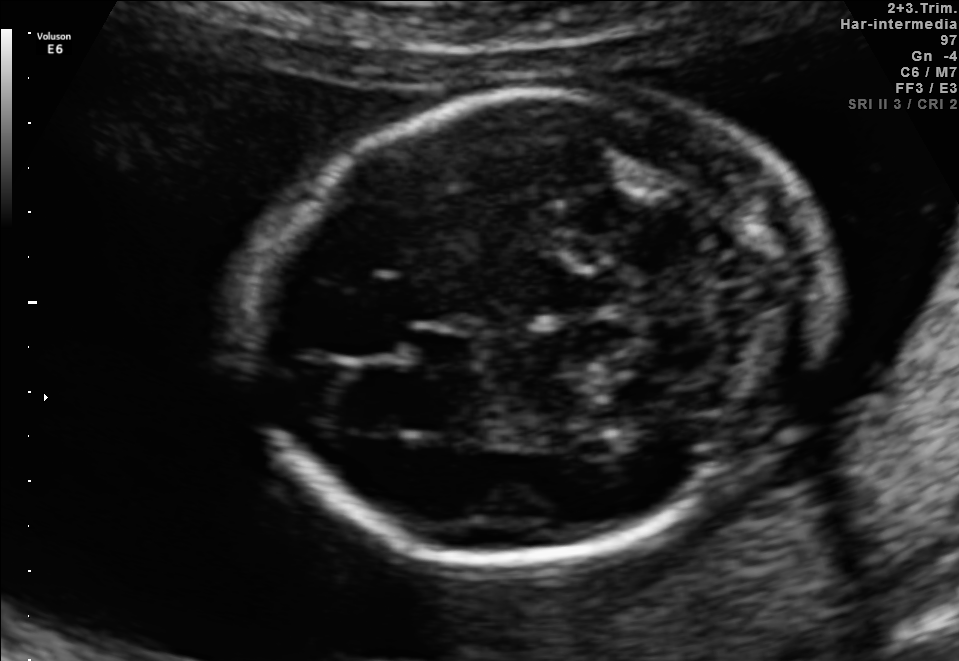
Which standard ultrasound plane is shown: fetal abdomen, fetal brain, fetal femur, fetal thorax, maternal cervix, or other? If it's fetal brain and one of the three standard brain planes (trans-thalamic, trans-cerebellum, trans-ventricular), name which.

Fetal brain (trans-cerebellum plane)